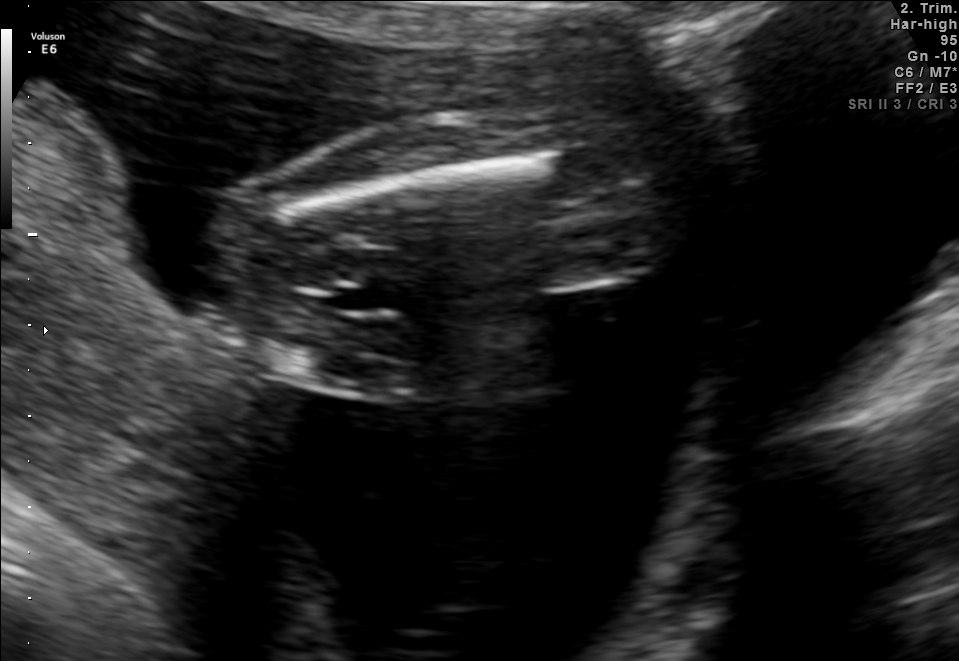
Identify the standard plane in this ultrasound image: fetal abdomen, fetal brain, fetal femur, fetal thorax, maternal cervix, or other. If it's fetal brain and one of the three standard brain planes (trans-thalamic, trans-cerebellum, trans-ventricular), name which.

Fetal femur